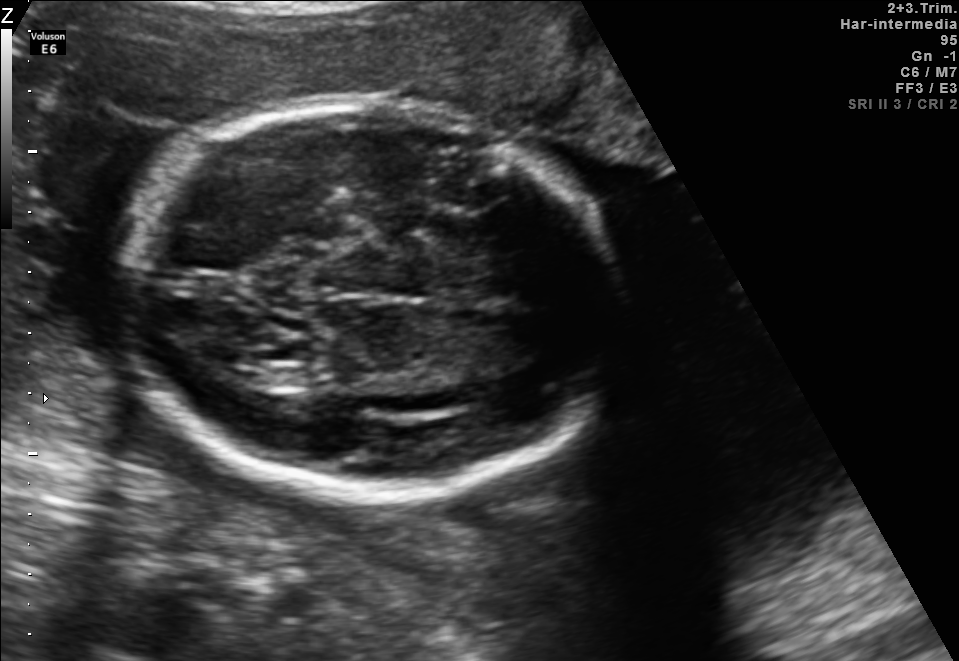
Fetal brain, trans-thalamic plane. Locate the lateral ventricle.

Lateral ventricle: [228,358,277,389]